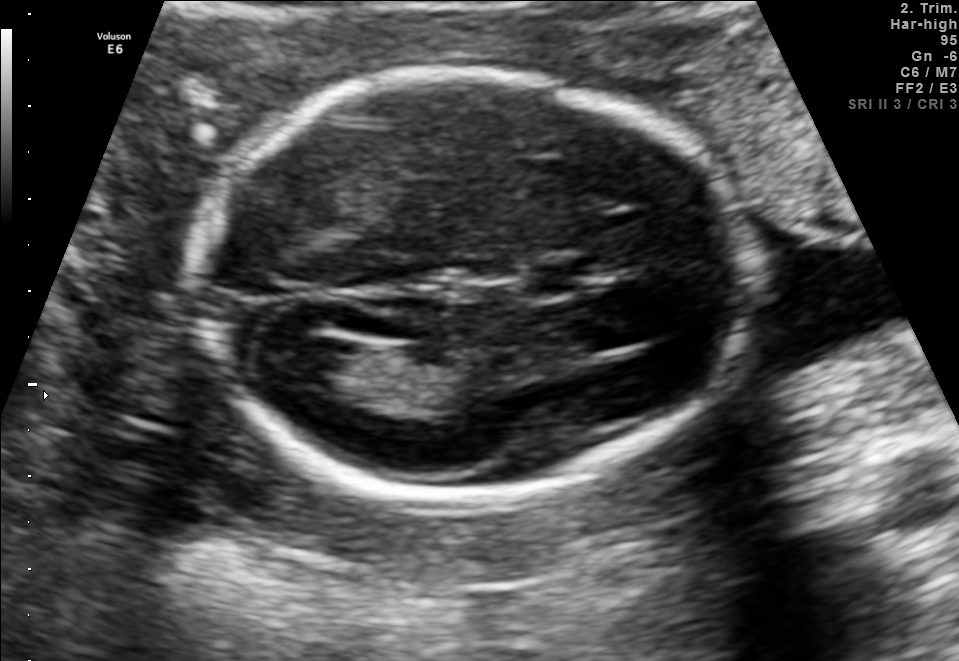
Fetal brain, trans-ventricular plane. Locate the lateral ventricle.

Lateral ventricle: [260,328,355,390]